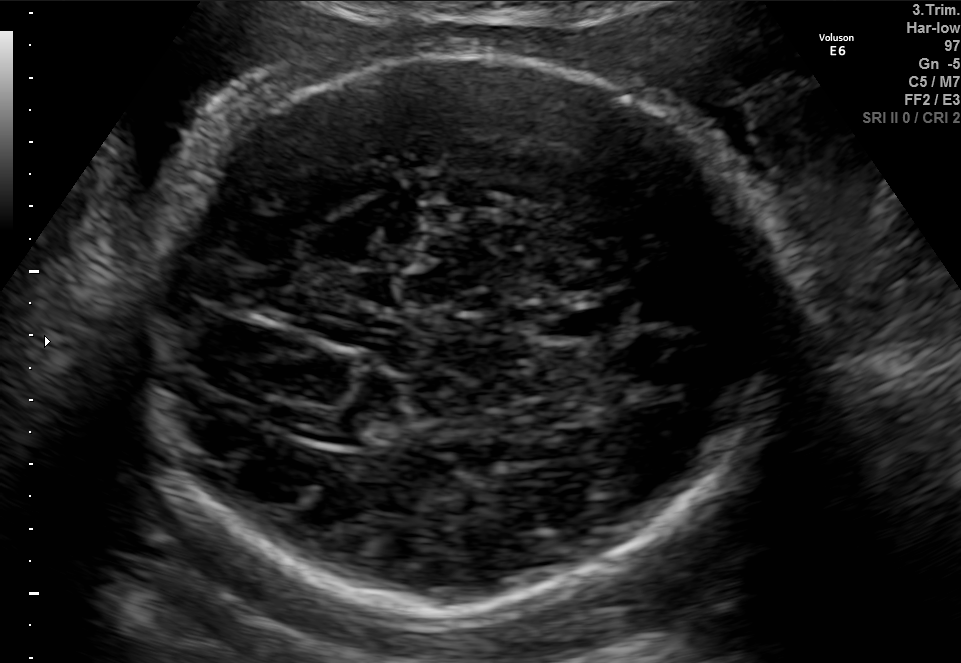
Fetal brain, trans-thalamic plane. Where is the lateral ventricle?

Lateral ventricle bounding box: [290,404,368,447]